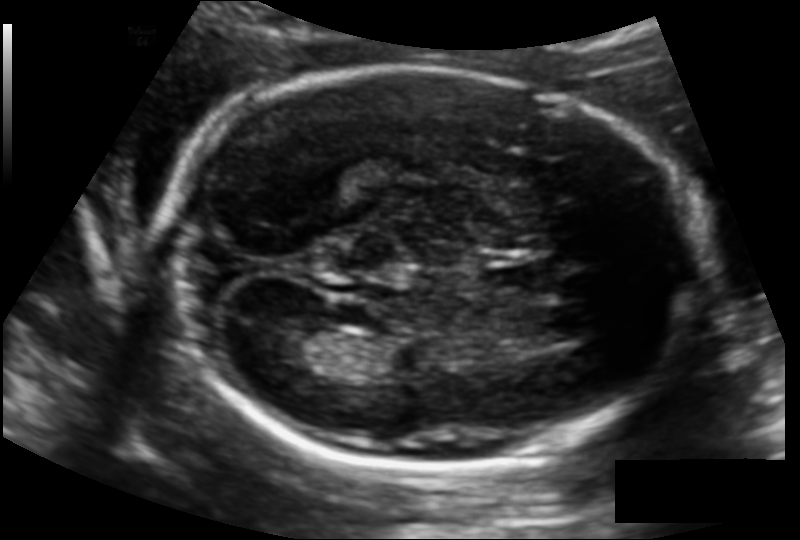
Fetal head ultrasound. Image width: 103.6 mm. Locate the fetal head.

Head: [162,69,693,465]